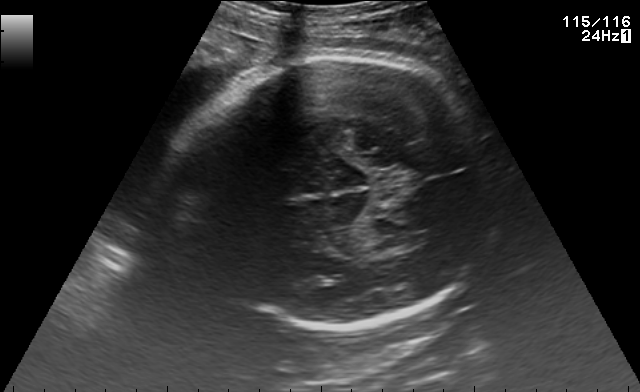
In this fetal brain, trans-thalamic plane, give bounding boxes for the head outline, cavum septum pellucidum (CSP), and lateral ventricle (LV), where visible.

Head: [163,56,501,330]